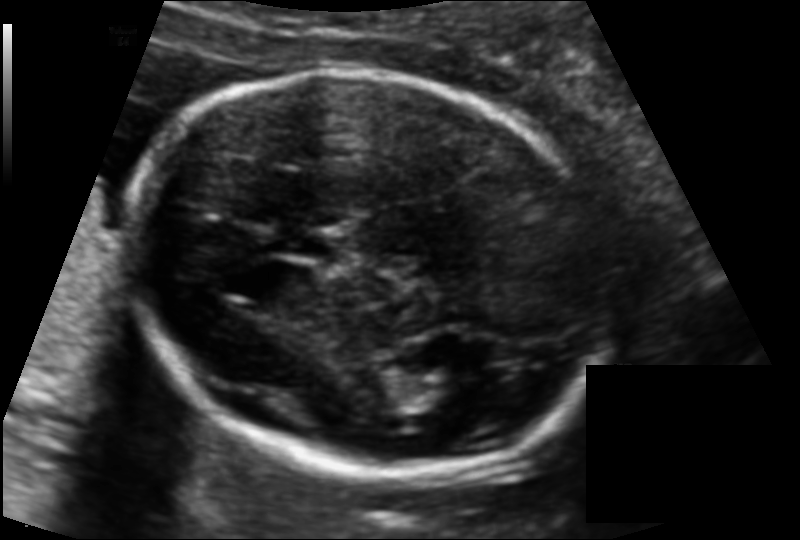
Estimate the fetal head circumference from this 2D ultrasound. Image width: 93.1 mm.

Head circumference: 170.1 mm.